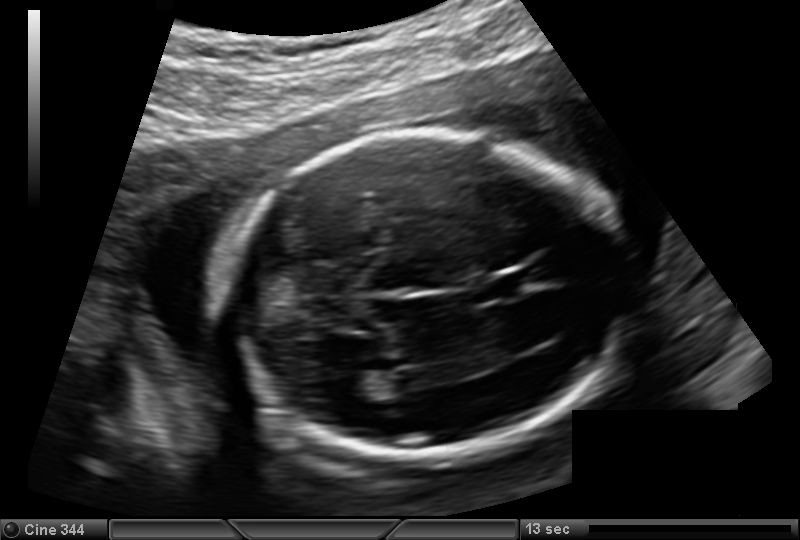
Fetal head ultrasound. Image width: 115.3 mm. Locate the fetal head and, if visible, the cavum septum pellucidum (CSP) and lateral ventricle (LV). Give bounding boxes as [x1,y1,x2,y2].

Head: [219,127,632,462]
CSP: [477,266,534,306]
Lateral ventricle: [332,372,376,406]